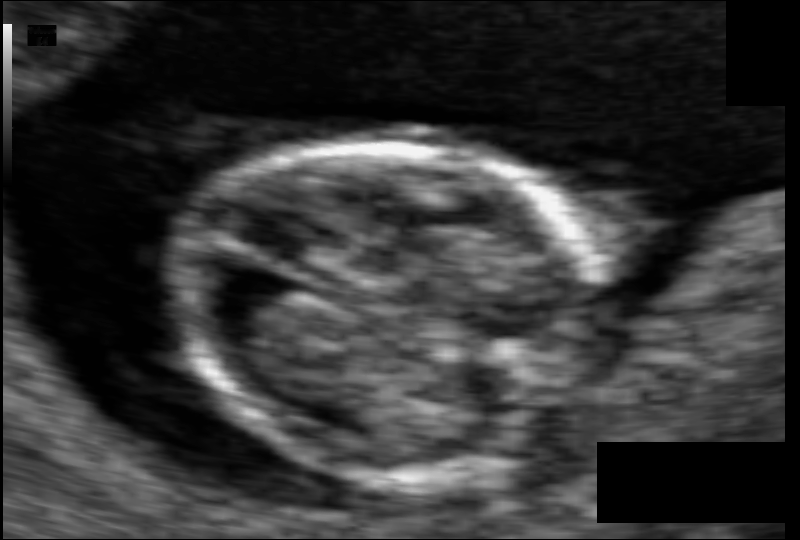
Estimate the fetal head circumference from this 2D ultrasound. Image width: 43.6 mm.

Head circumference: 68.4 mm.